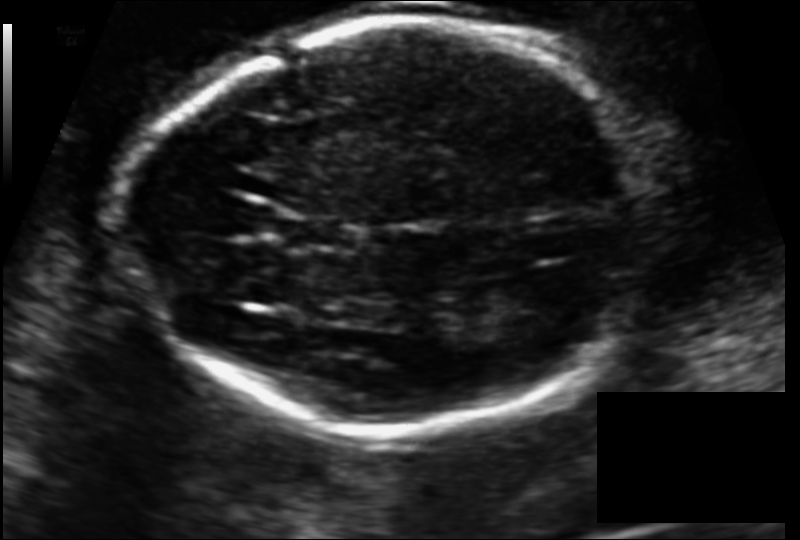
In this fetal head ultrasound, give bounding boxes for the head outline, cavum septum pellucidum (CSP), and lateral ventricle (LV), where visible. Image width: 98.9 mm.

Head: [128,19,652,433]
CSP: [283,218,355,248]